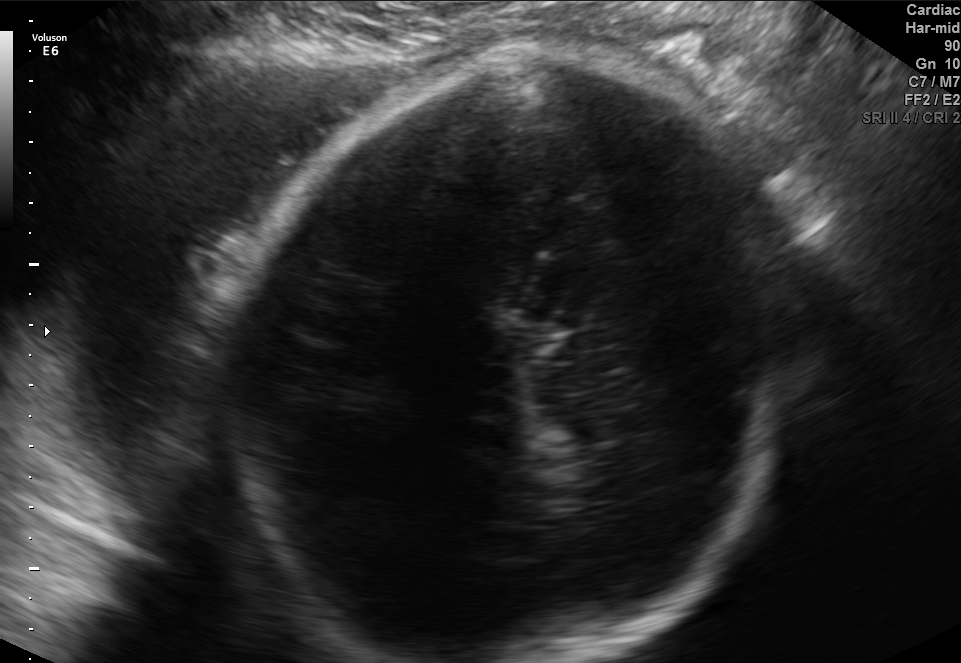
Fetal brain, trans-thalamic plane. Locate the fetal head.

Head: [228,57,799,662]